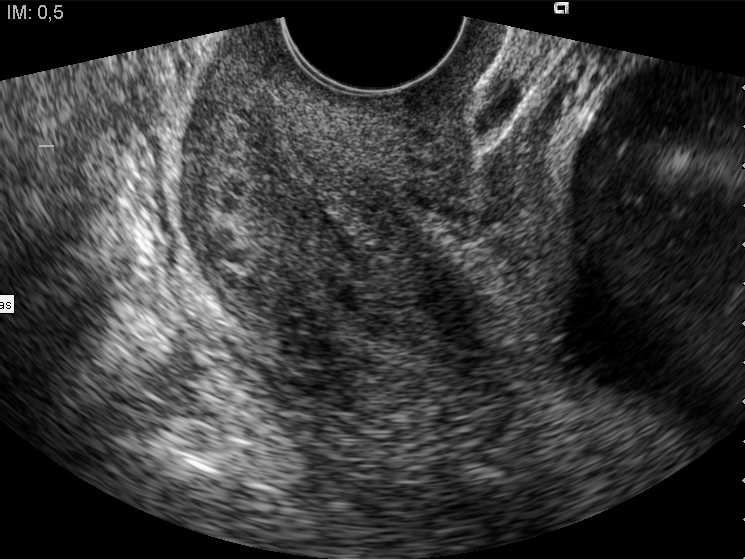
Classify this ultrasound image as one of these — fetal abdomen, fetal brain, fetal femur, fetal thorax, maternal cervix, or other. If it's fetal brain and one of the three standard brain planes (trans-thalamic, trans-cerebellum, trans-ventricular), name which.

Maternal cervix